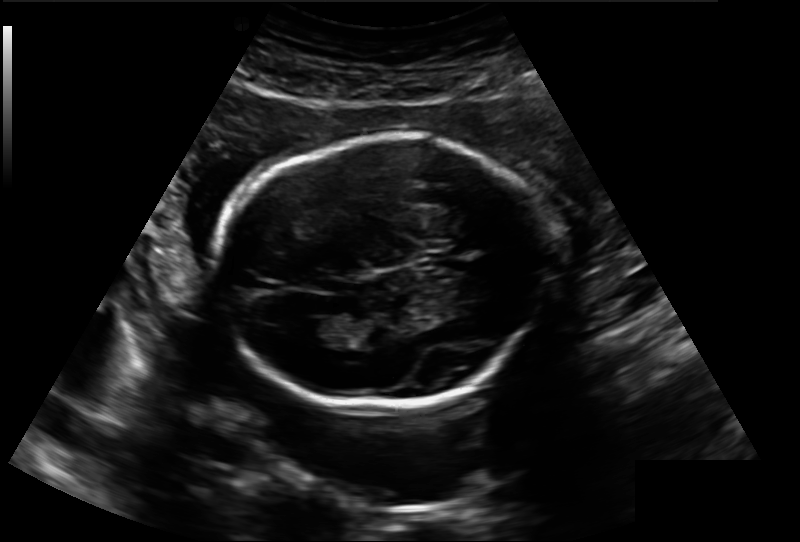
Fetal head ultrasound. Image width: 150.3 mm. Locate the lateral ventricle.

Lateral ventricle: [298,318,341,344]